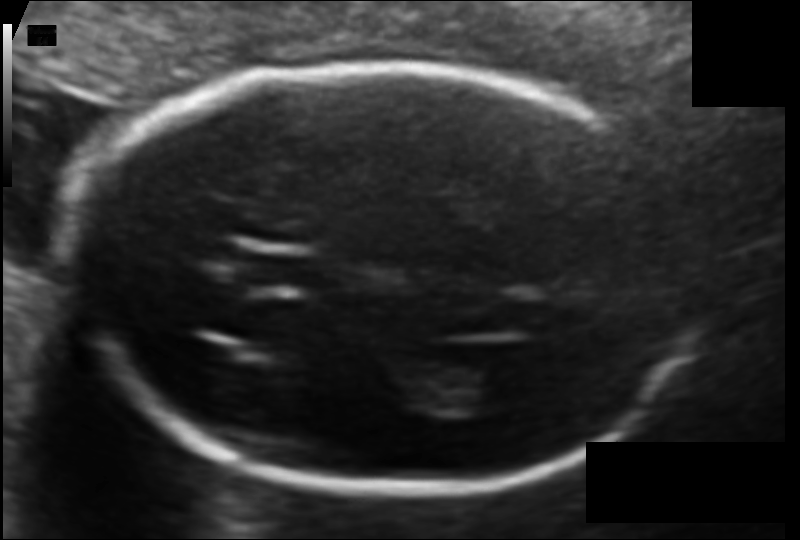
In this fetal head ultrasound, give the bounding box of the fetal head. Image width: 82.7 mm.

[83,63,705,490]